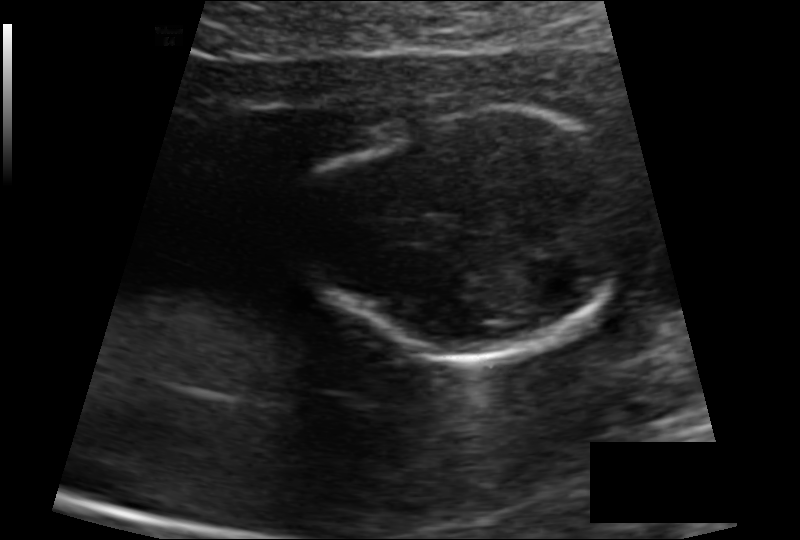
Fetal head ultrasound. Image width: 87.9 mm. Locate the fetal head.

Head: [304,108,633,357]